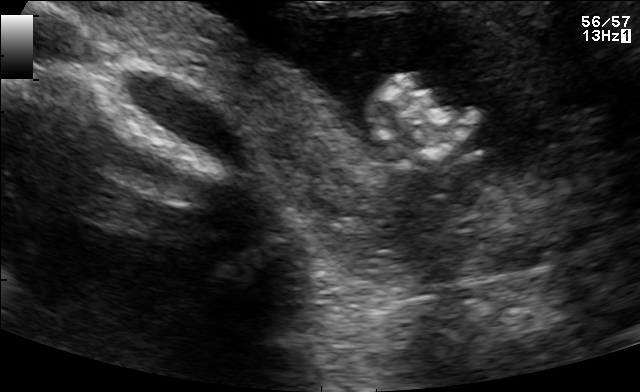
Which standard ultrasound plane is shown: fetal abdomen, fetal brain, fetal femur, fetal thorax, maternal cervix, or other? If it's fetal brain and one of the three standard brain planes (trans-thalamic, trans-cerebellum, trans-ventricular), name which.

Other